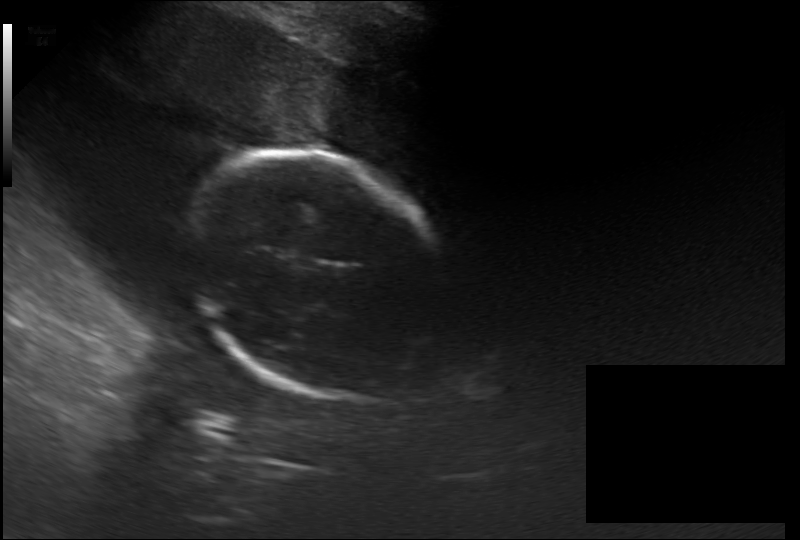
Fetal head ultrasound. Image width: 211.0 mm. Where is the fetal head?

Head bounding box: [184,153,455,400]